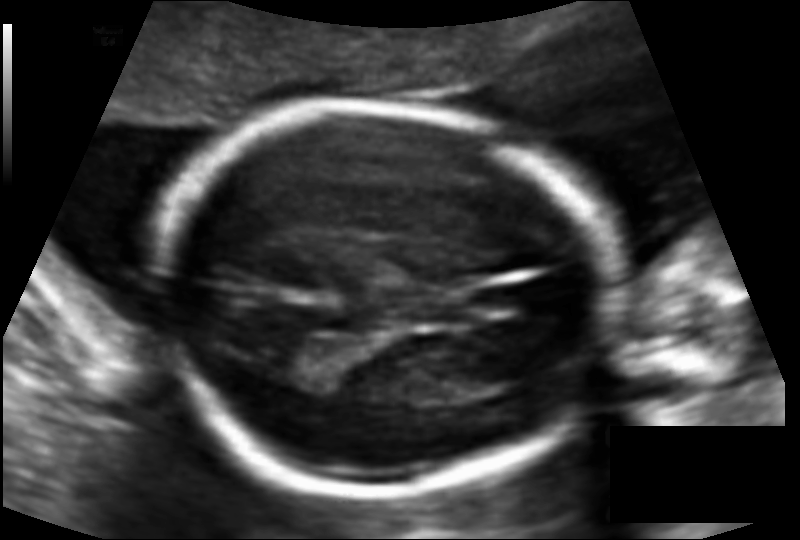
What is the fetal head circumference? Image width is 87.7 mm.

153.4 mm